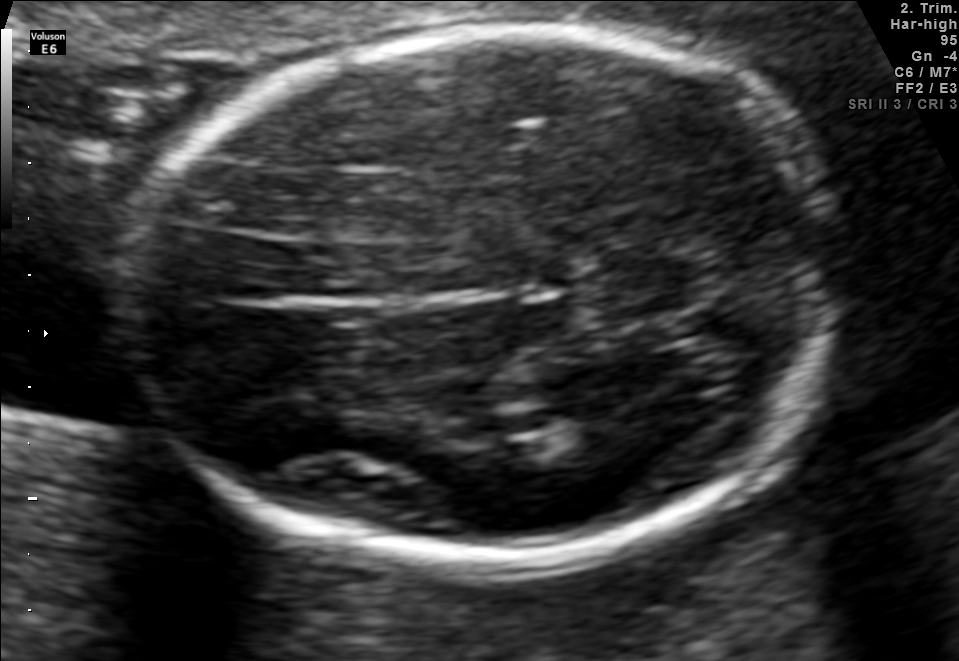
Fetal brain, trans-thalamic plane. Locate the fetal head.

Head: [127,30,838,577]